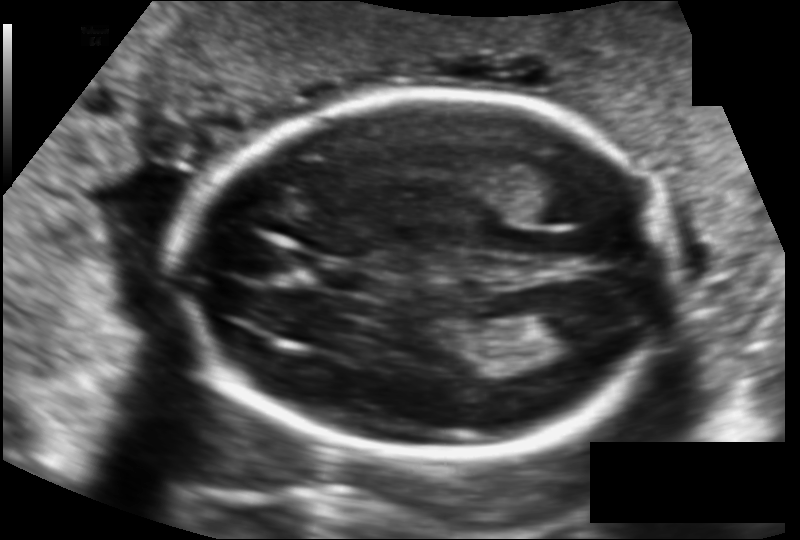
Estimate the fetal head circumference from this 2D ultrasound. Image width: 98.9 mm.

Head circumference: 174.0 mm.